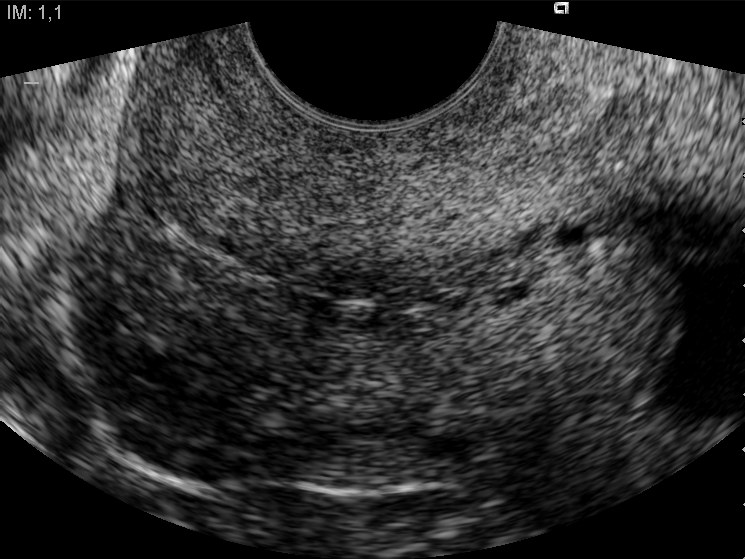
This is a 2D ultrasound frame. Does it show fetal abdomen, fetal brain, fetal femur, fetal thorax, maternal cervix, or other? If it's fetal brain and one of the three standard brain planes (trans-thalamic, trans-cerebellum, trans-ventricular), name which.

Maternal cervix